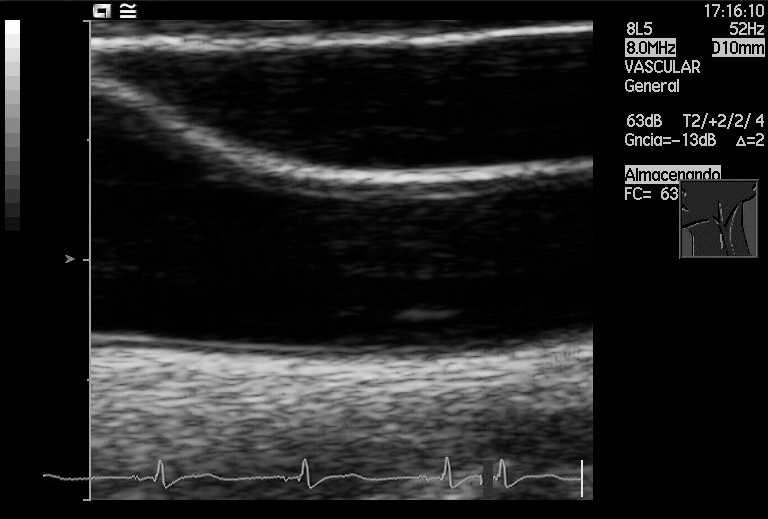
Which standard ultrasound plane is shown: fetal abdomen, fetal brain, fetal femur, fetal thorax, maternal cervix, or other? If it's fetal brain and one of the three standard brain planes (trans-thalamic, trans-cerebellum, trans-ventricular), name which.

Other